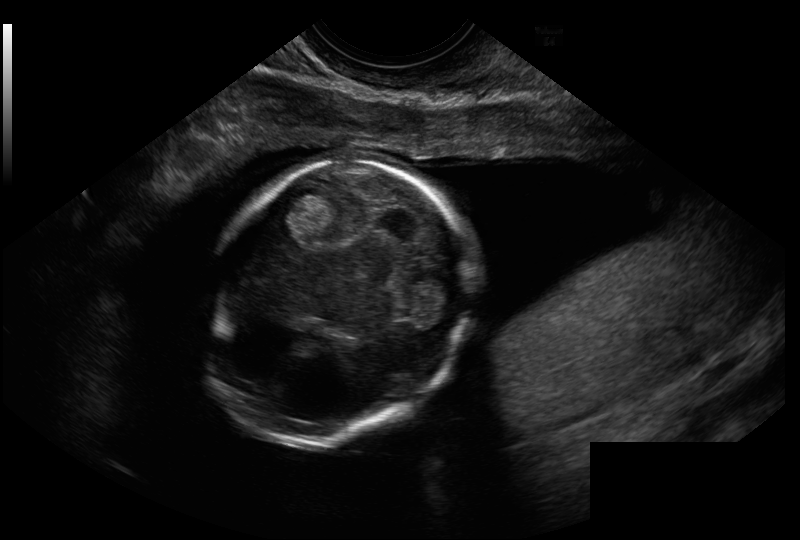
Estimate the fetal head circumference from this 2D ultrasound. Image width: 91.5 mm.

Head circumference: 101.2 mm.